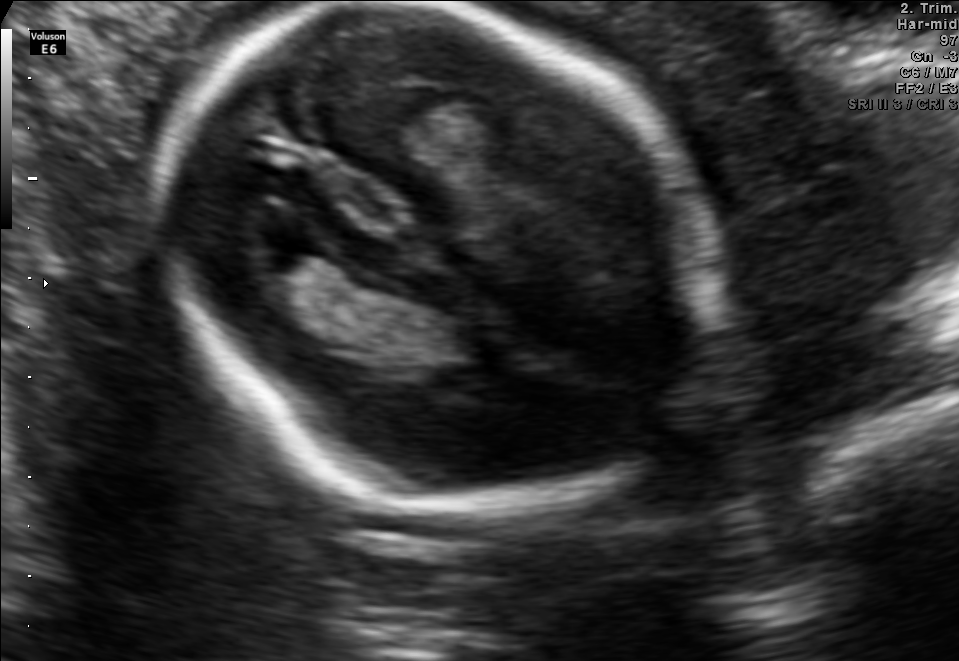
Fetal brain, trans-thalamic plane. Give [x1,y1,x2,y2] bounding boxes for each visible structure among: fetal head, CSP, LV.

Head: [159,3,720,502]
Lateral ventricle: [219,183,332,297]